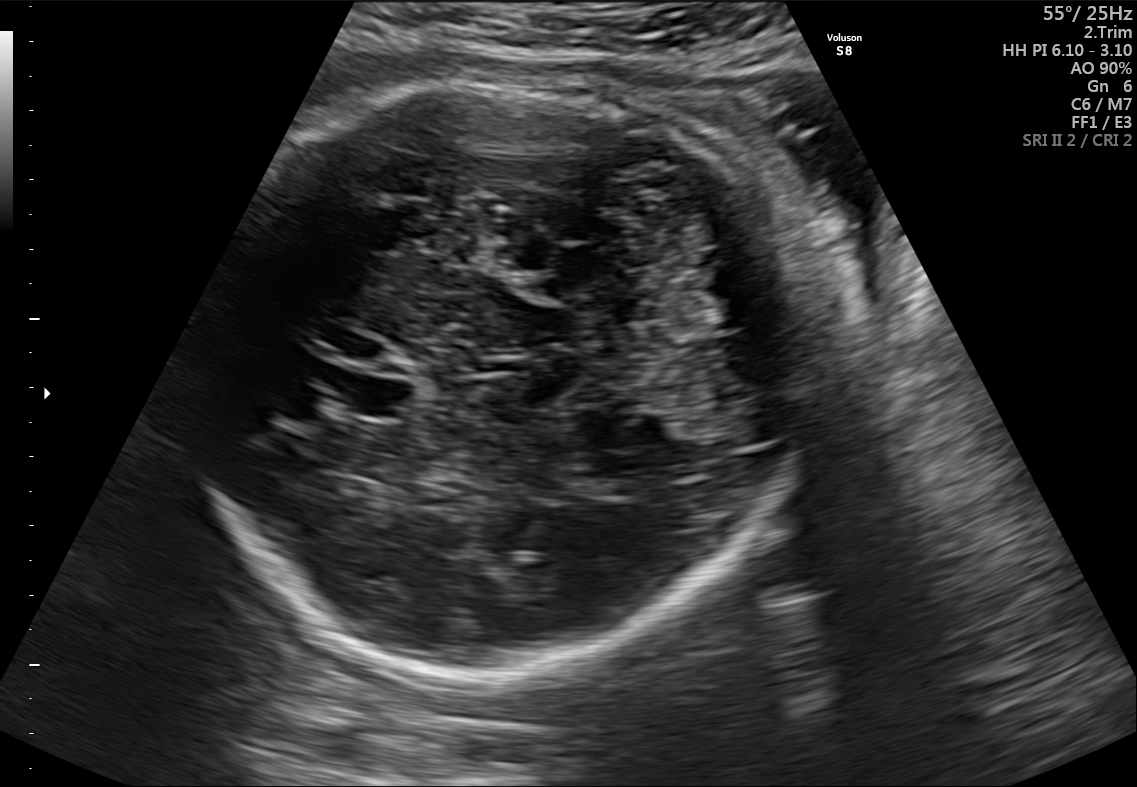
In this fetal brain, trans-cerebellum plane, give the bounding box of the fetal head.

[204,74,796,670]